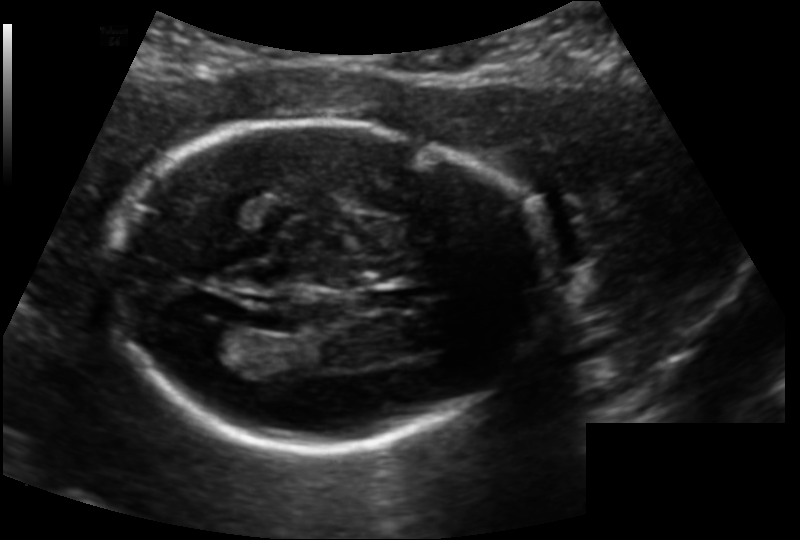
Fetal head ultrasound. Image width: 111.5 mm. Where is the fetal head?

Head bounding box: [108,120,545,449]